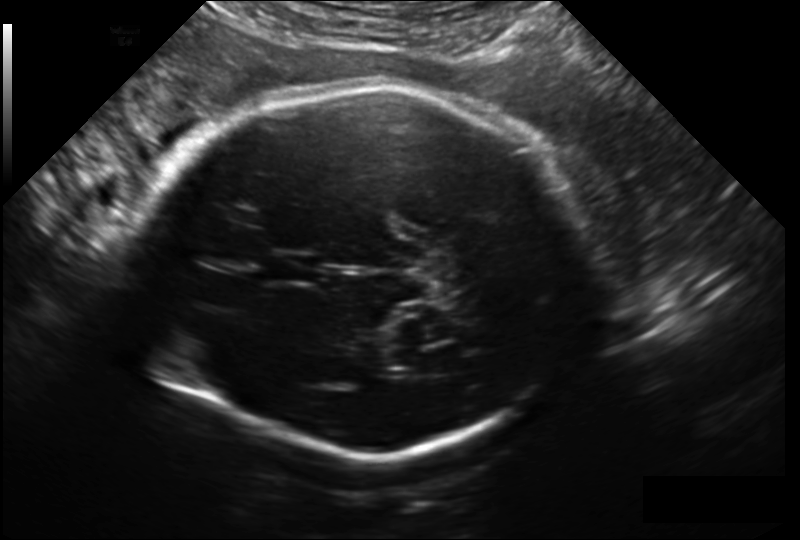
Estimate the fetal head circumference from this 2D ultrasound.

Head circumference: 283.0 mm (image width 167.2 mm).